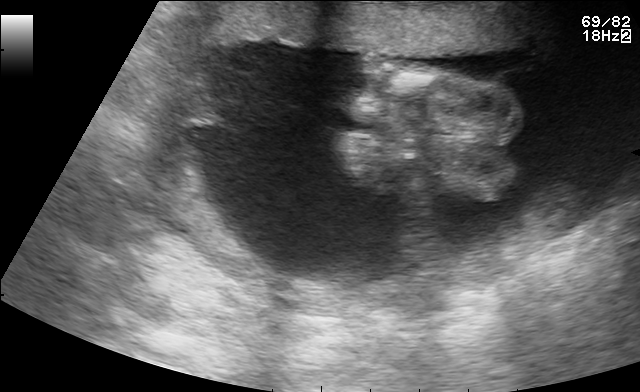
Which standard ultrasound plane is shown: fetal abdomen, fetal brain, fetal femur, fetal thorax, maternal cervix, or other? If it's fetal brain and one of the three standard brain planes (trans-thalamic, trans-cerebellum, trans-ventricular), name which.

Other